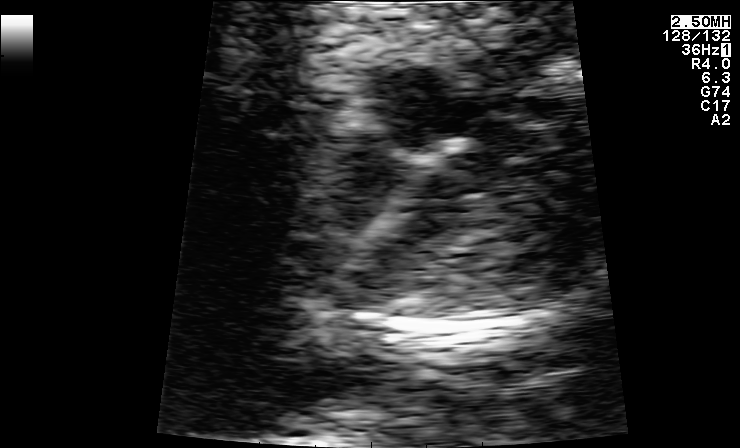
Classify this ultrasound image as one of these — fetal abdomen, fetal brain, fetal femur, fetal thorax, maternal cervix, or other. If it's fetal brain and one of the three standard brain planes (trans-thalamic, trans-cerebellum, trans-ventricular), name which.

Fetal thorax